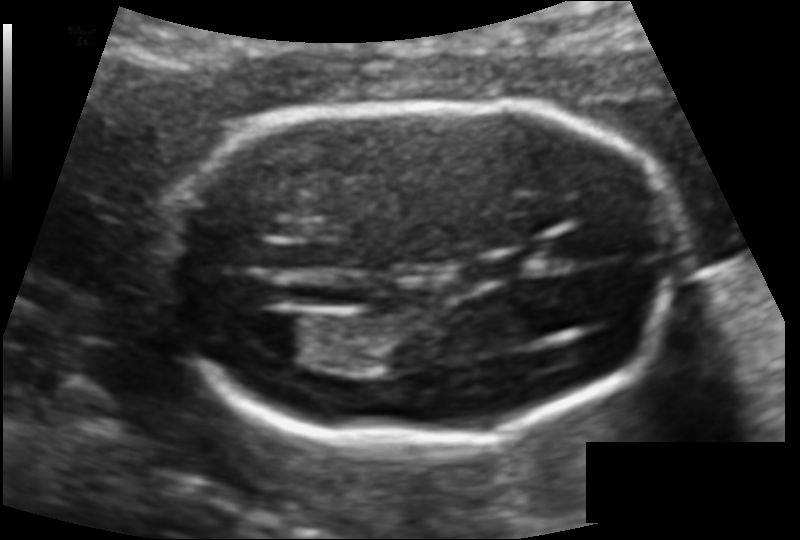
Estimate the fetal head circumference from this 2D ultrasound.

Head circumference: 155.3 mm (image width 87.1 mm).